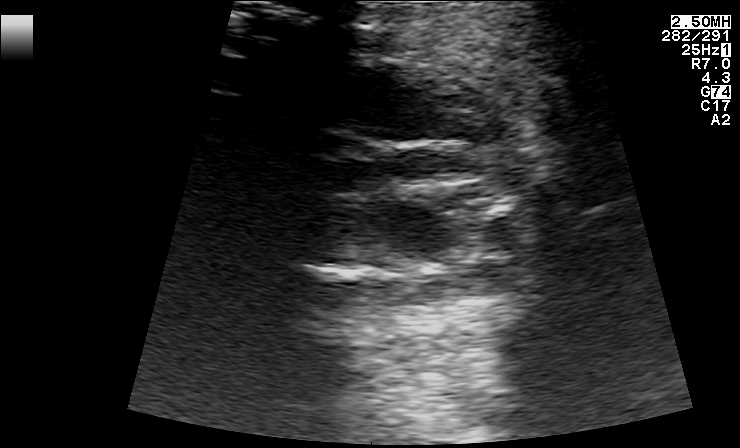
Which standard ultrasound plane is shown: fetal abdomen, fetal brain, fetal femur, fetal thorax, maternal cervix, or other? If it's fetal brain and one of the three standard brain planes (trans-thalamic, trans-cerebellum, trans-ventricular), name which.

Other